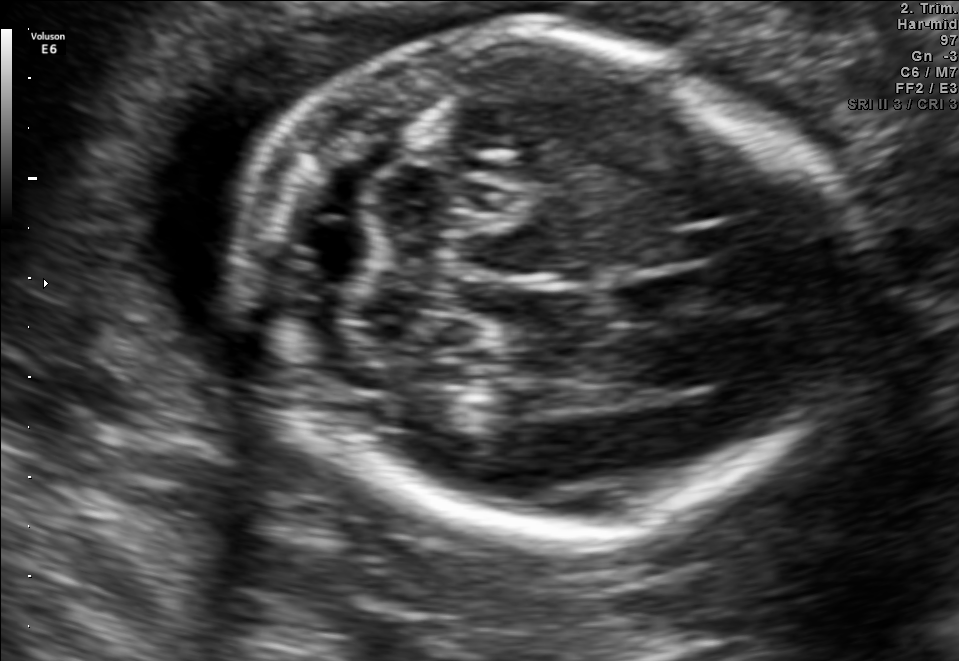
Fetal brain, trans-cerebellum plane. Where is the fetal head?

Head bounding box: [241,31,834,536]